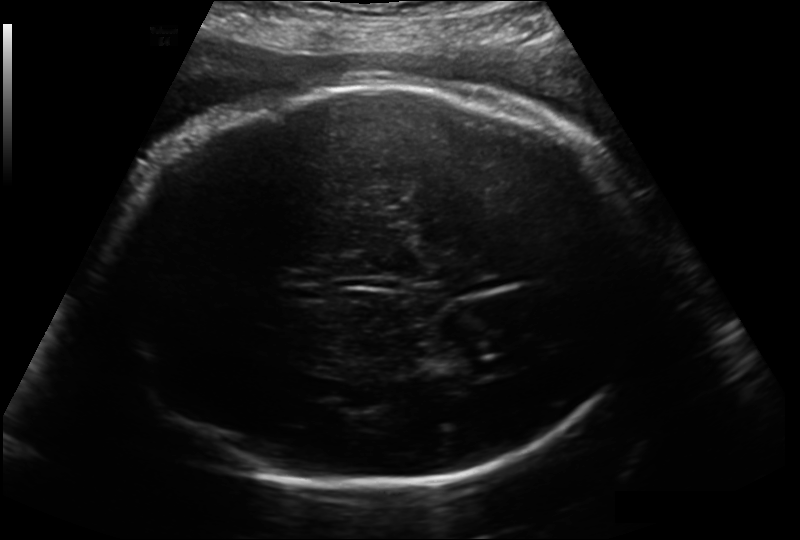
Estimate the fetal head circumference from this 2D ultrasound.

Head circumference: 317.6 mm (image width 171.3 mm).